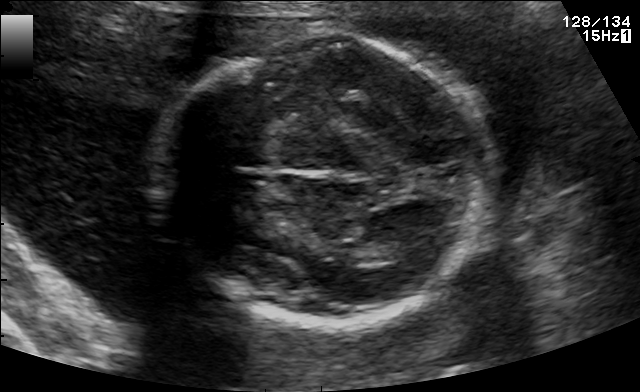
Fetal brain, trans-thalamic plane. Where is the lateral ventricle?

Lateral ventricle bounding box: [369,235,427,266]